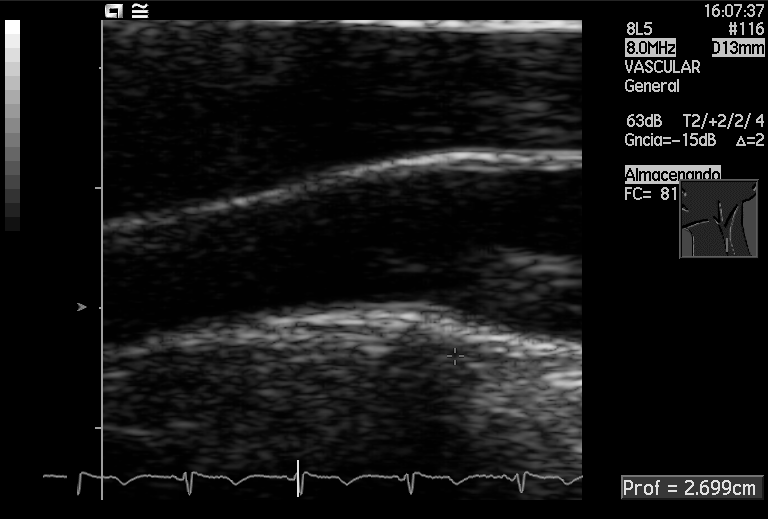
Classify this ultrasound image as one of these — fetal abdomen, fetal brain, fetal femur, fetal thorax, maternal cervix, or other. If it's fetal brain and one of the three standard brain planes (trans-thalamic, trans-cerebellum, trans-ventricular), name which.

Other